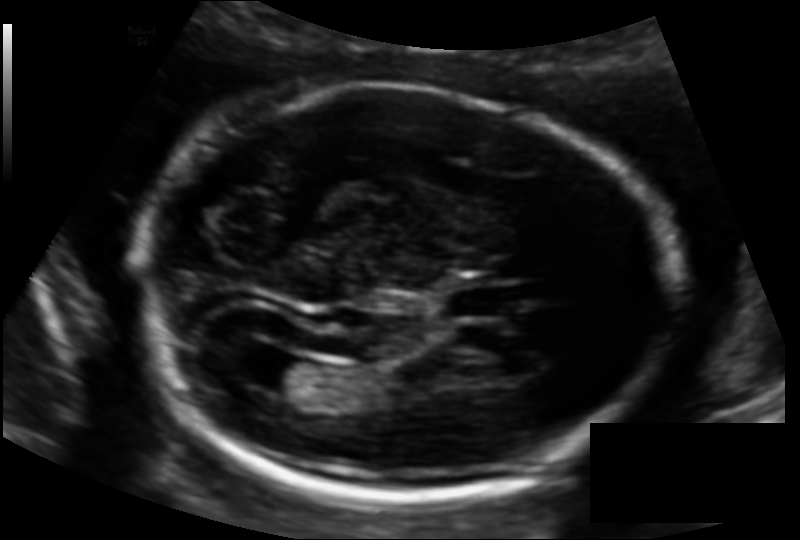
Fetal head ultrasound. Image width: 103.6 mm. Where is the cavum septum pellucidum?

CSP bounding box: [442,276,517,320]